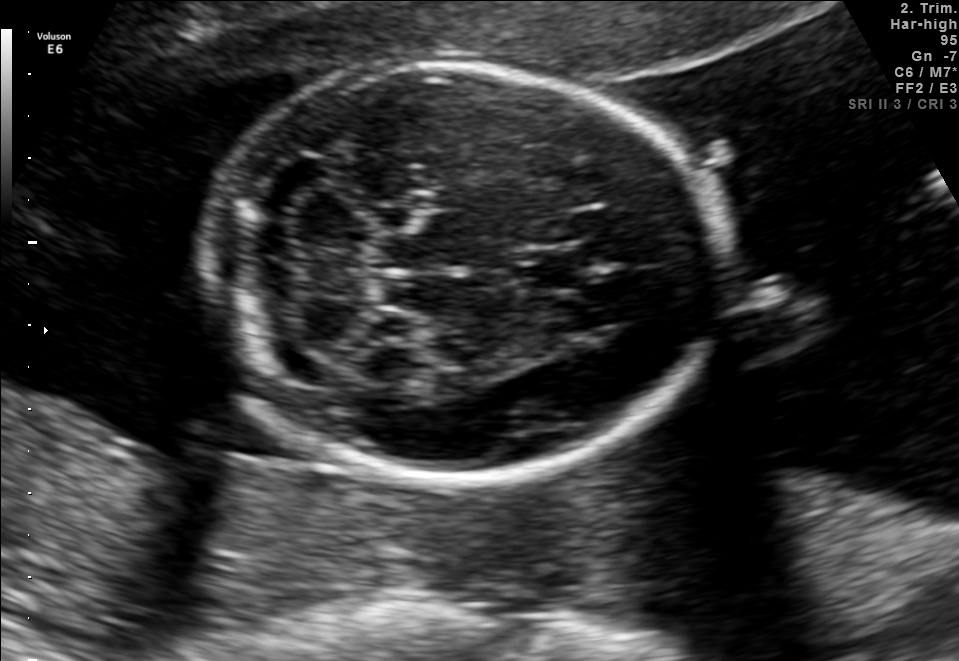
Fetal brain, trans-cerebellum plane. Where is the cavum septum pellucidum?

CSP bounding box: [519,245,586,294]